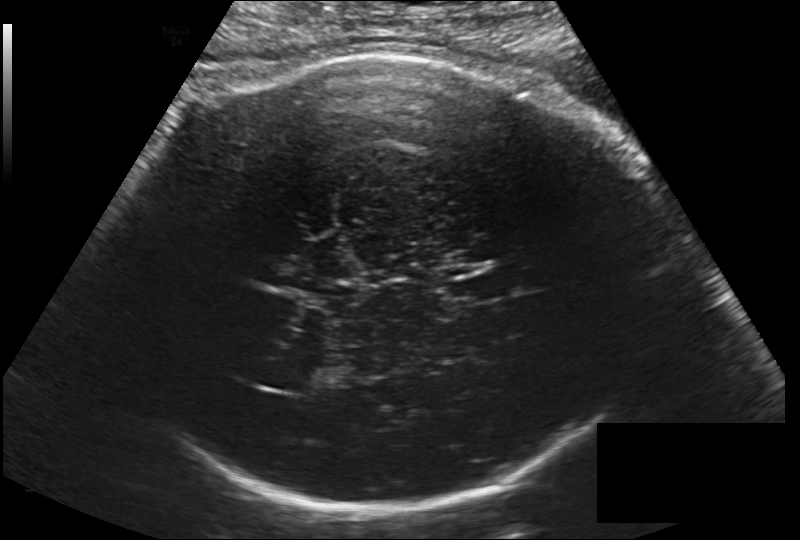
Fetal head ultrasound. Image width: 162.2 mm. Where is the fetal head?

Head bounding box: [113,50,658,508]